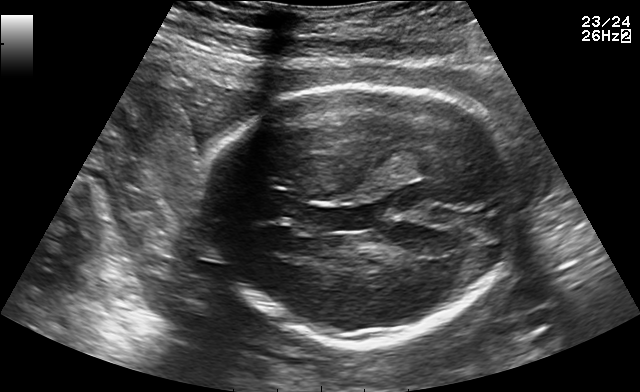
Fetal brain, trans-thalamic plane. Locate the fetal head.

Head: [198,85,521,350]